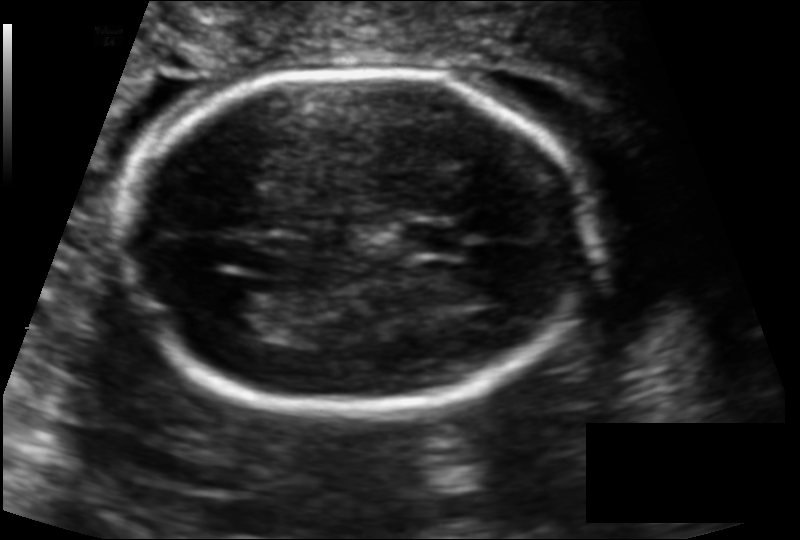
Fetal head ultrasound. Image width: 97.4 mm. Locate the lateral ventricle.

Lateral ventricle: [213,281,292,341]